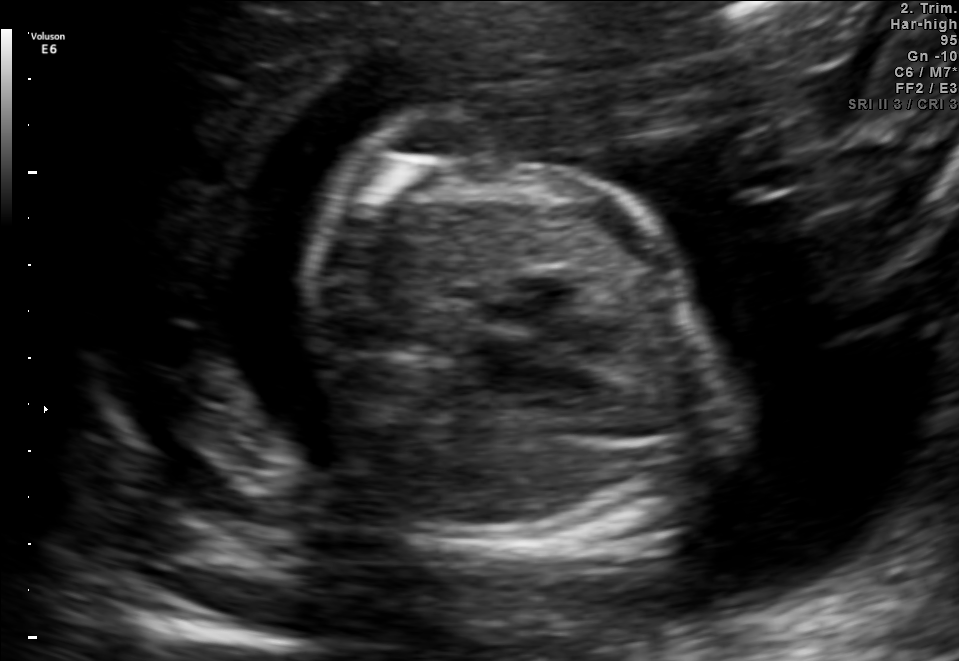
Identify the standard plane in this ultrasound image: fetal abdomen, fetal brain, fetal femur, fetal thorax, maternal cervix, or other. If it's fetal brain and one of the three standard brain planes (trans-thalamic, trans-cerebellum, trans-ventricular), name which.

Fetal thorax